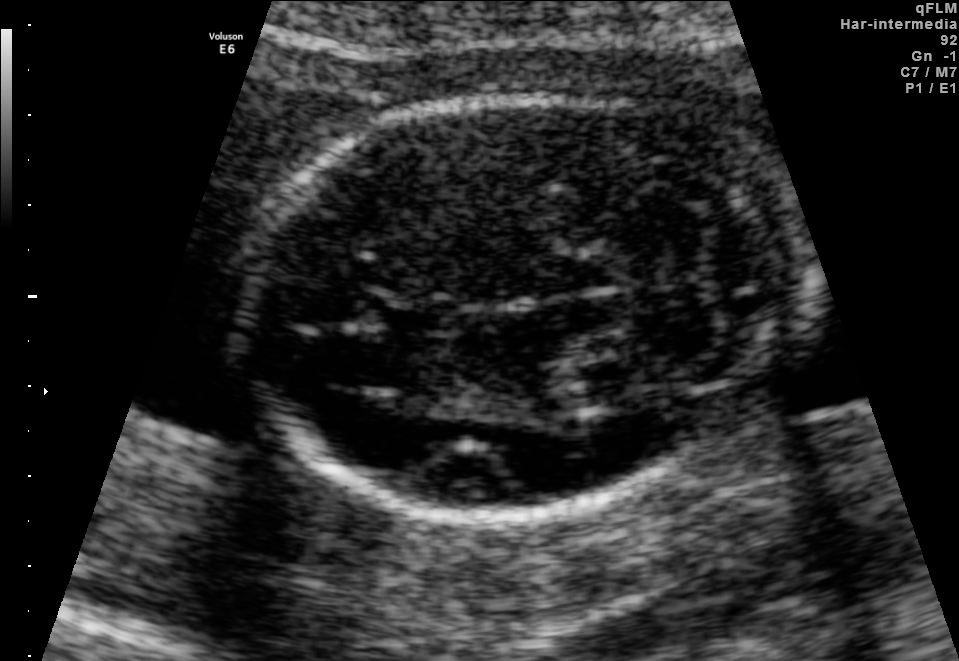
In this fetal brain, trans-cerebellum plane, give the bounding box of the fetal head.

[249,95,810,516]